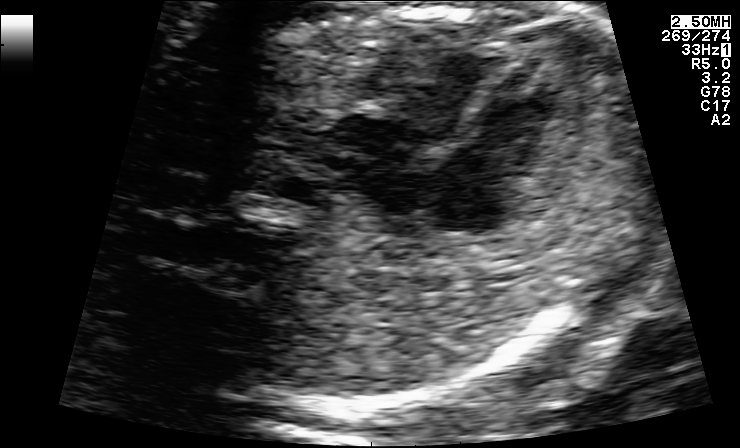
Identify the standard plane in this ultrasound image: fetal abdomen, fetal brain, fetal femur, fetal thorax, maternal cervix, or other. If it's fetal brain and one of the three standard brain planes (trans-thalamic, trans-cerebellum, trans-ventricular), name which.

Fetal thorax